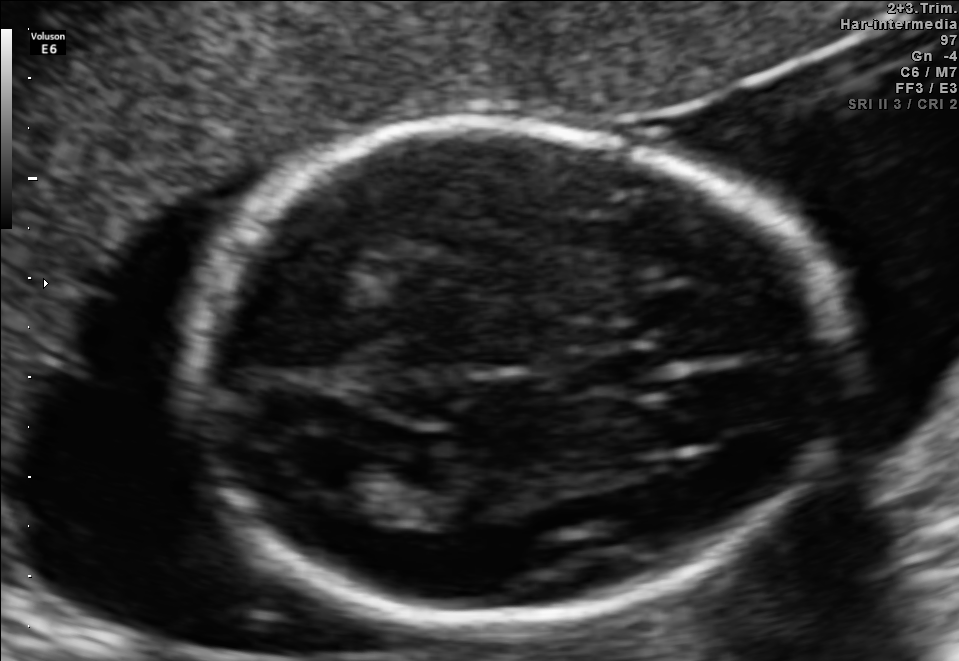
Fetal brain, trans-ventricular plane. Give [x1,y1,x2,y2] bounding boxes for each visible structure among: fetal head, CSP, LV.

Head: [167,111,852,630]
CSP: [557,354,641,390]
Lateral ventricle: [283,433,381,501]